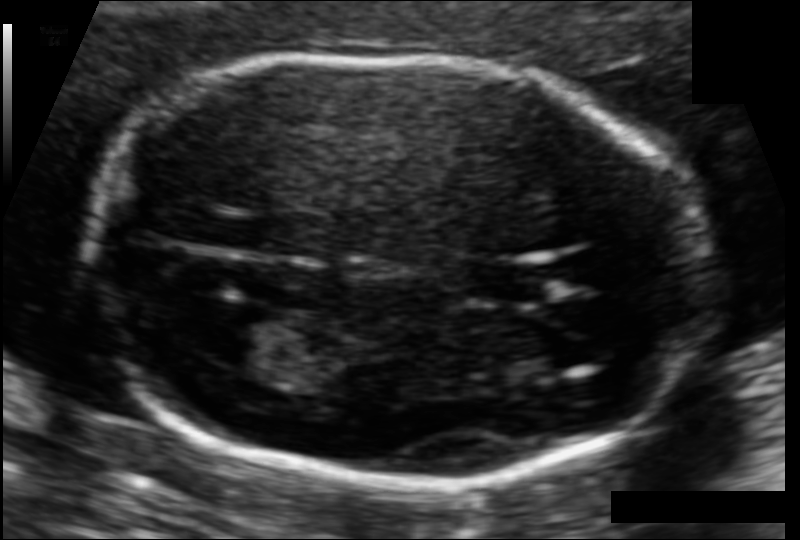
Fetal head ultrasound. Image width: 73.9 mm. Give [x1,y1,x2,y2] bounding boxes for each visible structure among: fetal head, CSP, LV.

Head: [84,56,704,489]
CSP: [468,265,542,300]
Lateral ventricle: [195,296,293,376]